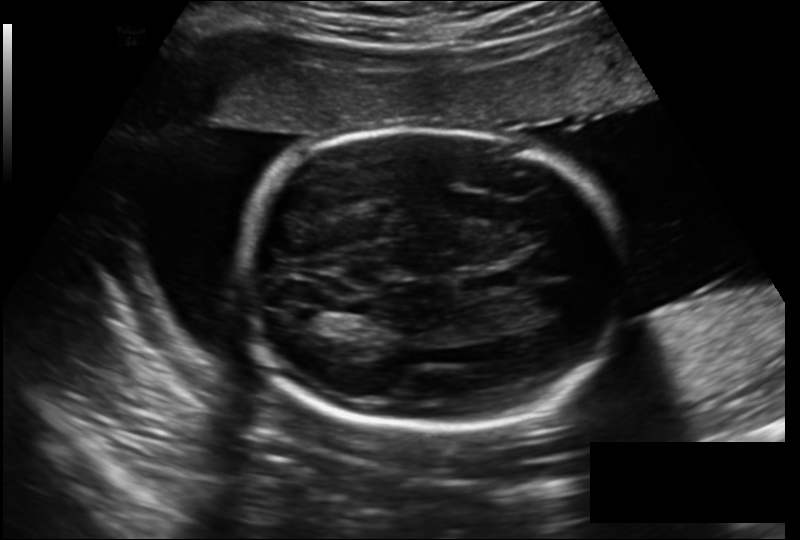
What is the fetal head circumference? Image width is 164.7 mm.

228.2 mm